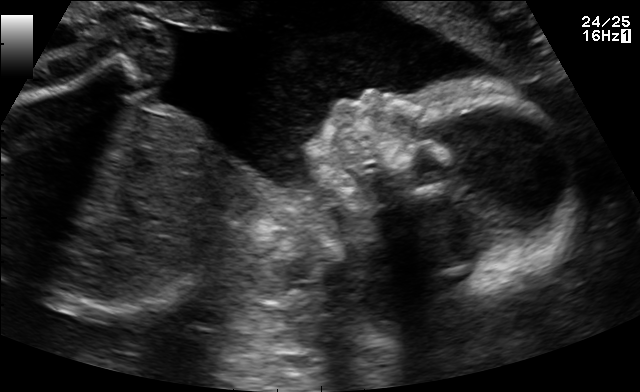
Which standard ultrasound plane is shown: fetal abdomen, fetal brain, fetal femur, fetal thorax, maternal cervix, or other? If it's fetal brain and one of the three standard brain planes (trans-thalamic, trans-cerebellum, trans-ventricular), name which.

Other